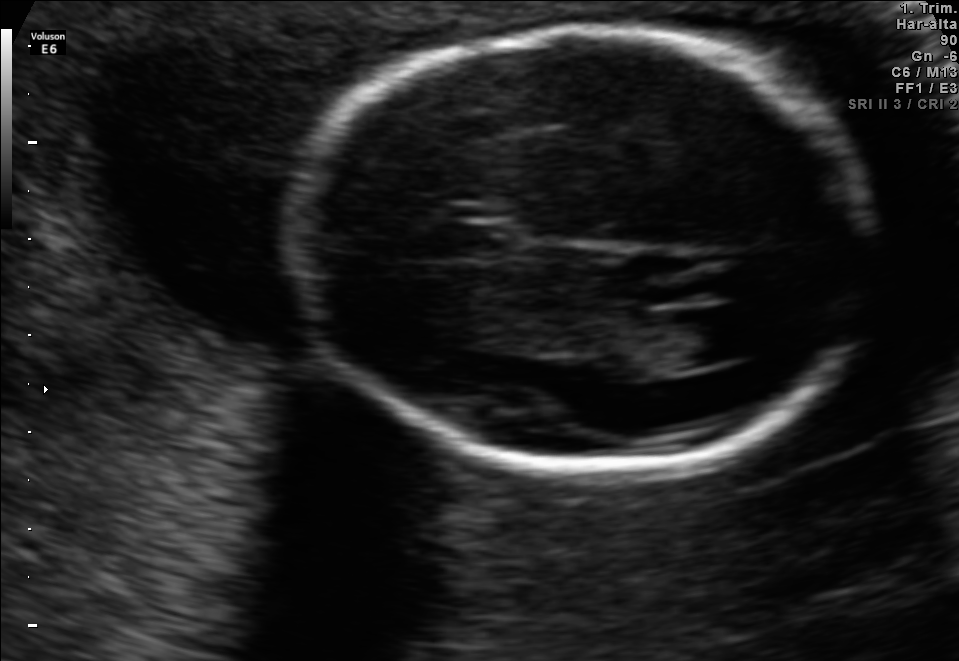
In this fetal brain, trans-ventricular plane, give the bounding box of the fetal head.

[281,23,888,476]